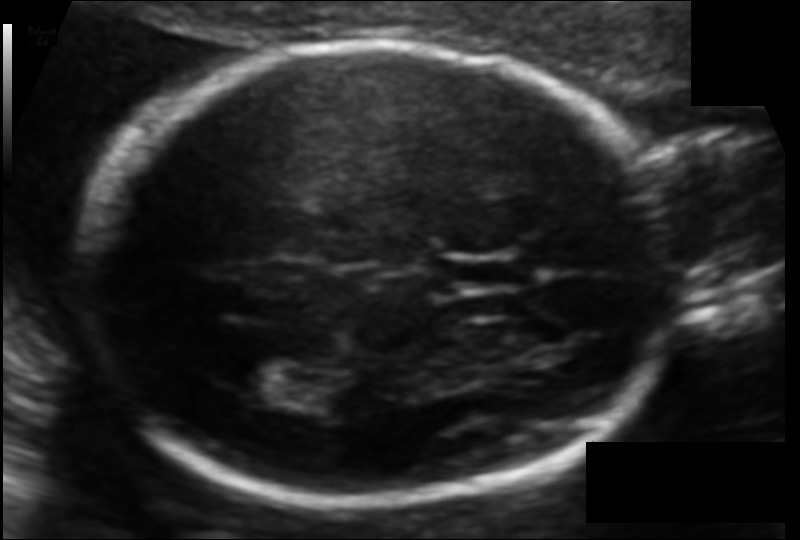
In this fetal head ultrasound, give the bounding box of the cavum septum pellucidum. Image width: 83.2 mm.

[434,253,527,290]